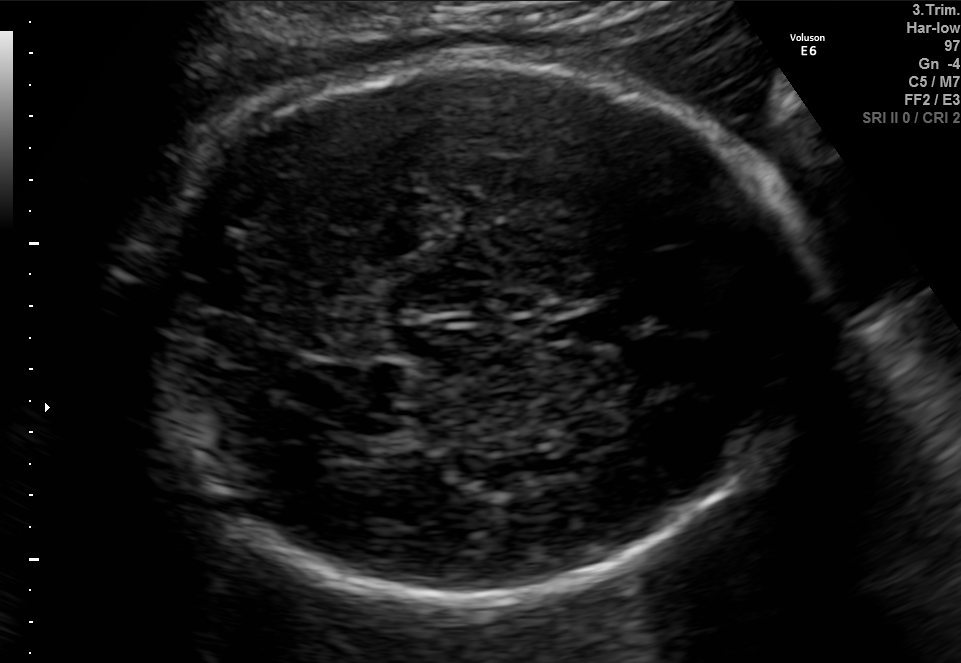
Fetal brain, trans-thalamic plane. Locate the cavum septum pellucidum.

CSP: [555,309,627,347]